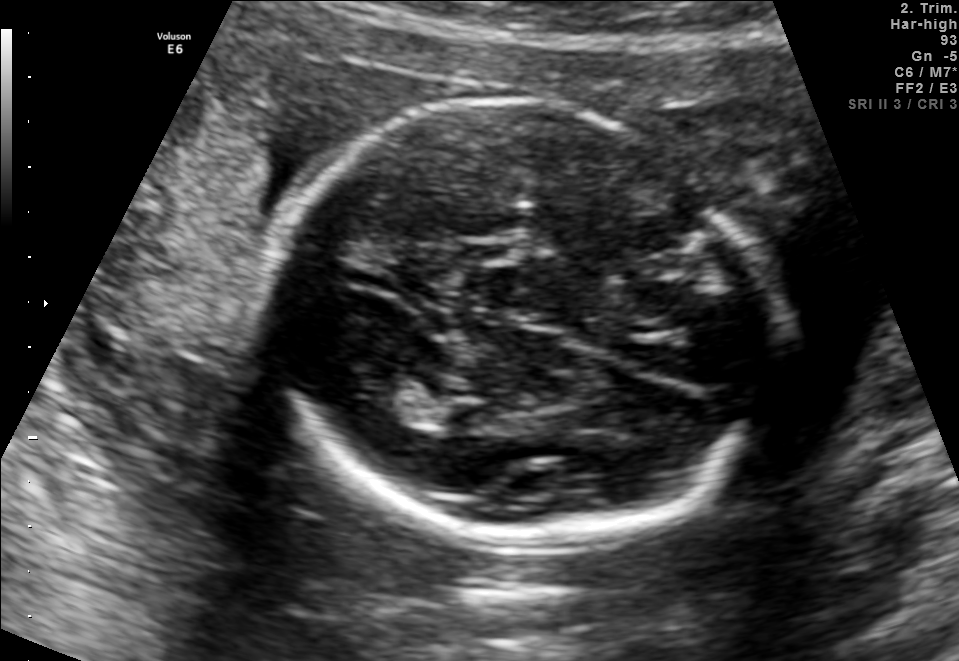
Which standard ultrasound plane is shown: fetal abdomen, fetal brain, fetal femur, fetal thorax, maternal cervix, or other? If it's fetal brain and one of the three standard brain planes (trans-thalamic, trans-cerebellum, trans-ventricular), name which.

Fetal brain (trans-thalamic plane)